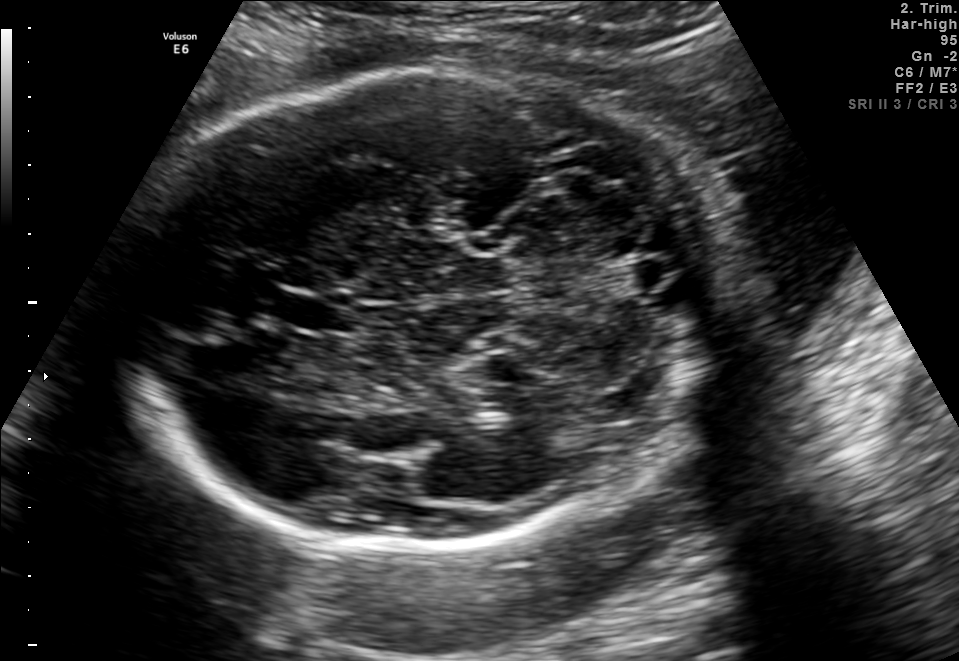
In this fetal brain, trans-cerebellum plane, give the bounding box of the cavum septum pellucidum.

[269,283,353,342]